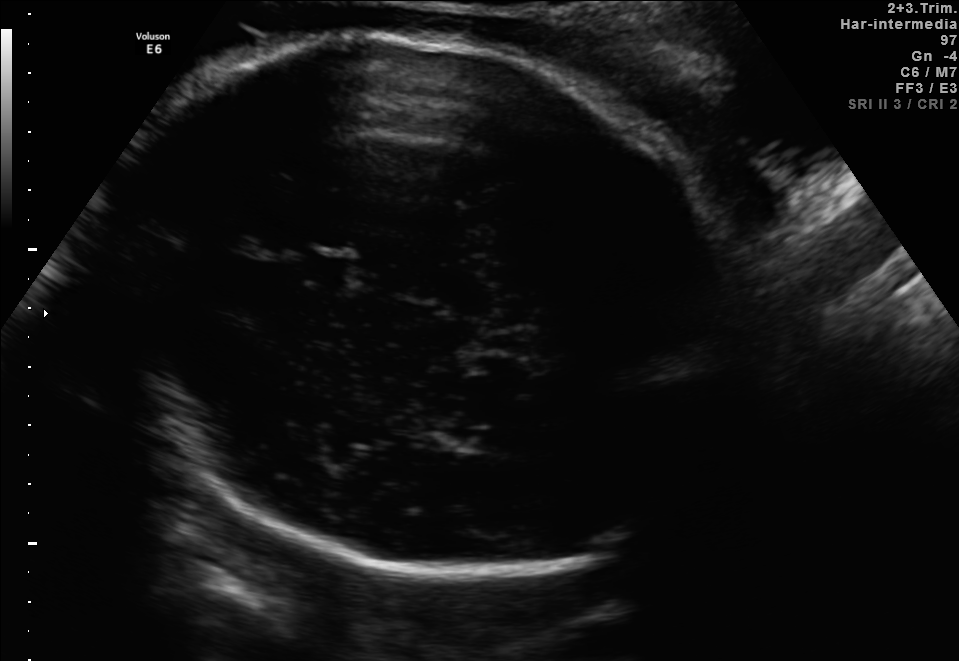
Which standard ultrasound plane is shown: fetal abdomen, fetal brain, fetal femur, fetal thorax, maternal cervix, or other? If it's fetal brain and one of the three standard brain planes (trans-thalamic, trans-cerebellum, trans-ventricular), name which.

Fetal brain (trans-thalamic plane)